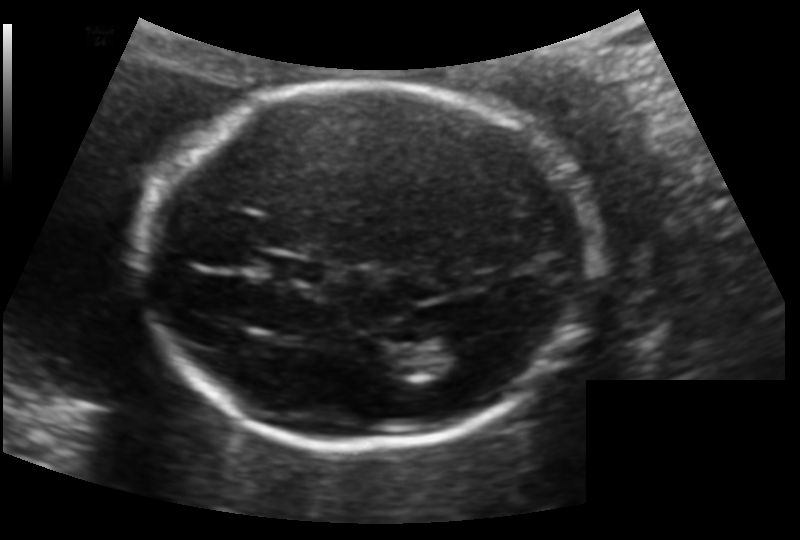
What is the fetal head circumference? Image width is 106.4 mm.

177.9 mm